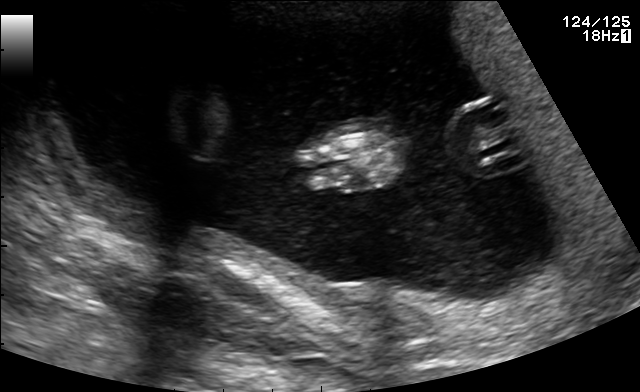
Which standard ultrasound plane is shown: fetal abdomen, fetal brain, fetal femur, fetal thorax, maternal cervix, or other? If it's fetal brain and one of the three standard brain planes (trans-thalamic, trans-cerebellum, trans-ventricular), name which.

Other